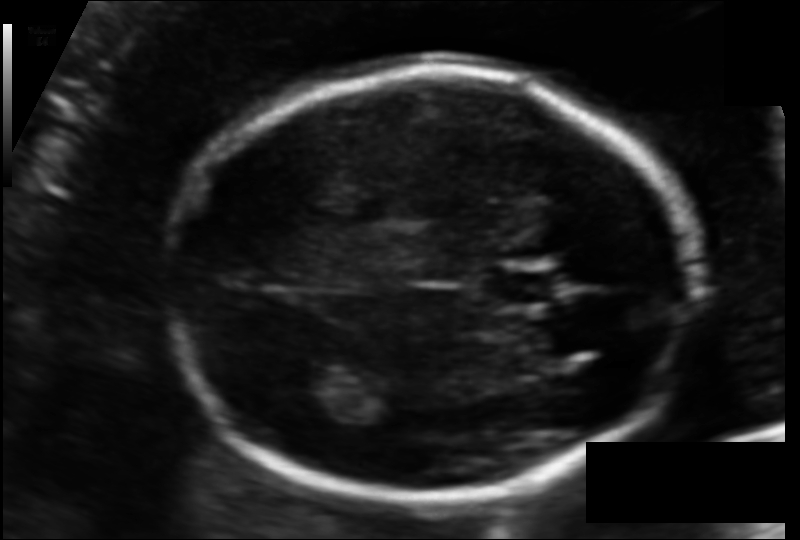
Measure the fetal head circumference shown in this ultrasound image. Image width: 86.2 mm.

Head circumference: 164.3 mm.